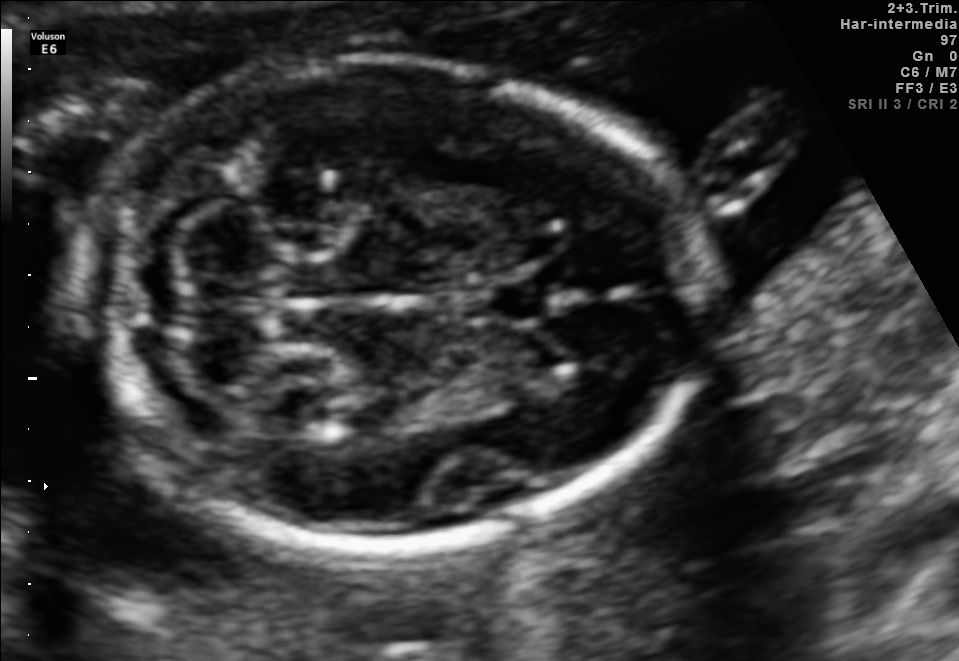
Fetal brain, trans-cerebellum plane. Locate the fetal head and, if visible, the cavum septum pellucidum (CSP) and lateral ventricle (LV). Give bounding boxes as [x1,y1,x2,y2].

Head: [82,60,701,545]
CSP: [477,276,554,325]